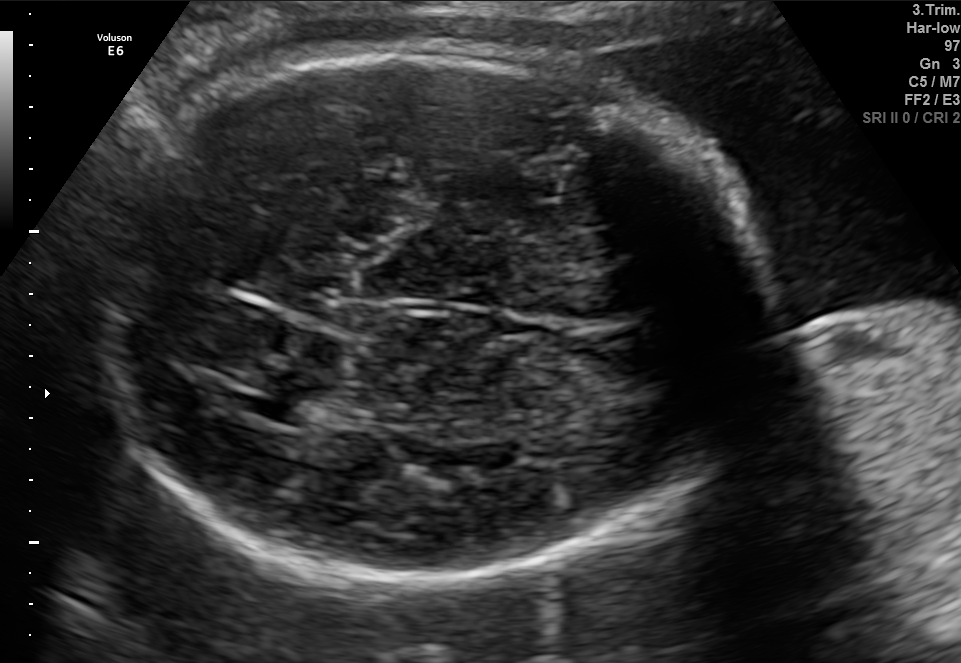
In this fetal brain, trans-thalamic plane, give the bounding box of the fetal head.

[86,43,775,580]